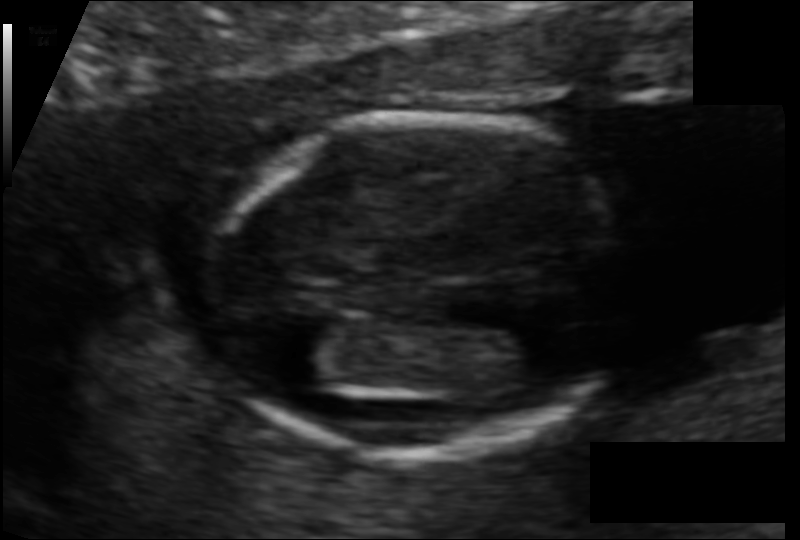
In this fetal head ultrasound, give the bounding box of the fetal head. Image width: 65.5 mm.

[210,110,630,457]